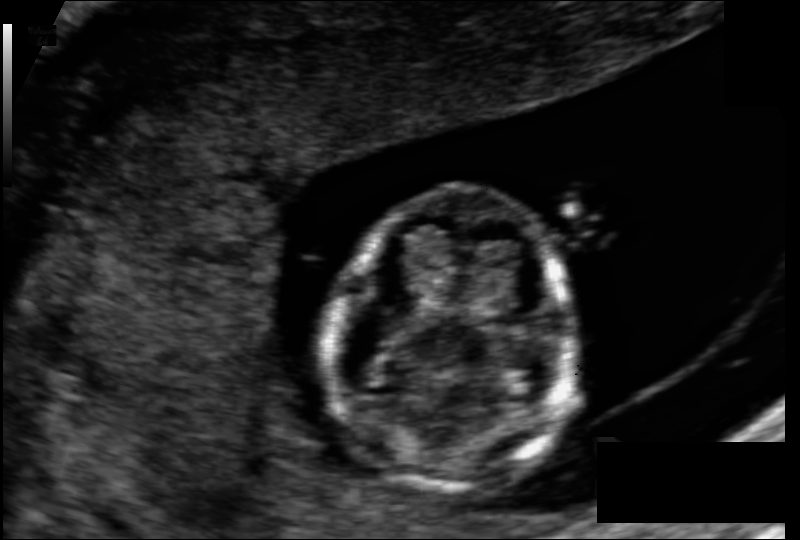
Fetal head ultrasound. Image width: 77.7 mm. Where is the fetal head?

Head bounding box: [329,190,570,493]